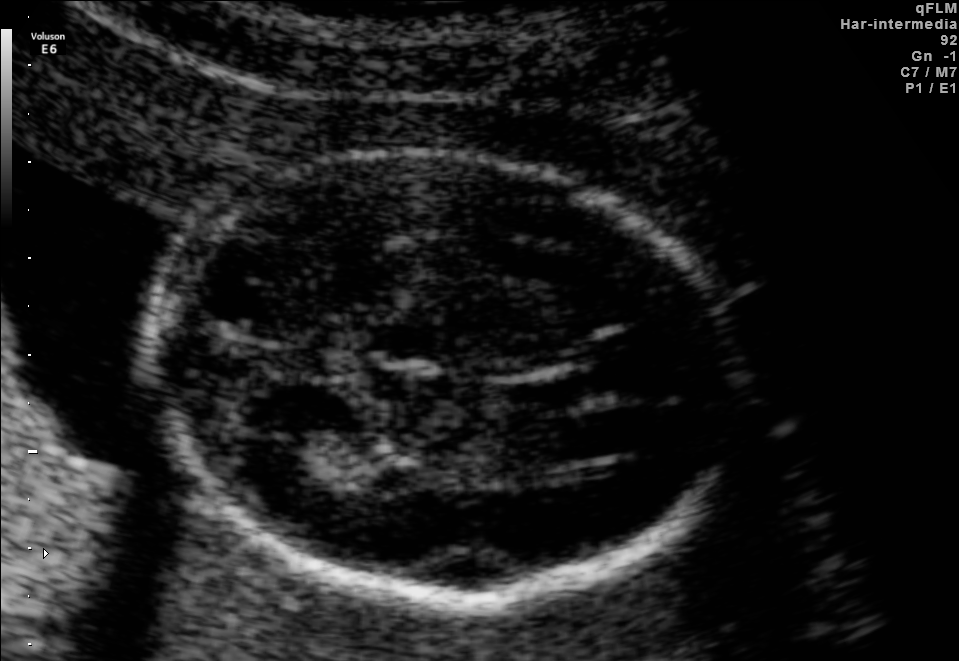
Fetal brain, trans-thalamic plane. Give [x1,y1,x2,y2] bounding boxes for each visible structure among: fetal head, CSP, LV.

Head: [147,155,738,596]